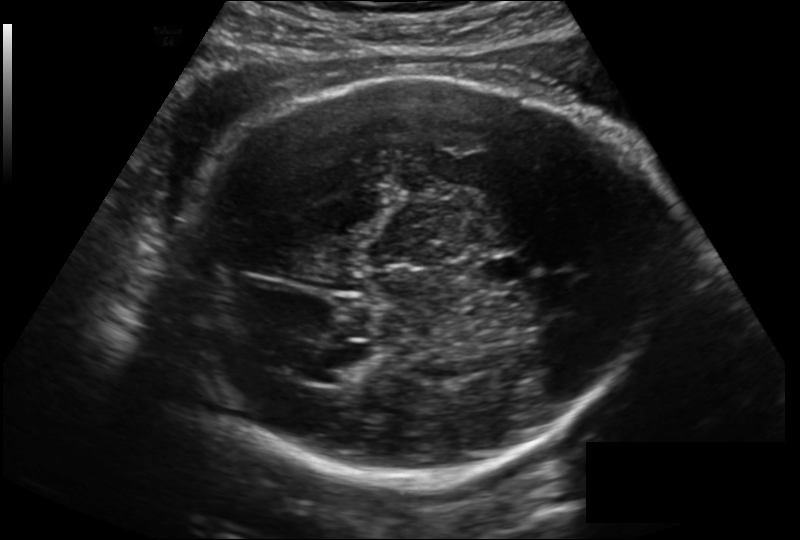
Fetal head ultrasound. Image width: 159.3 mm. Locate the fetal head.

Head: [167,76,657,477]